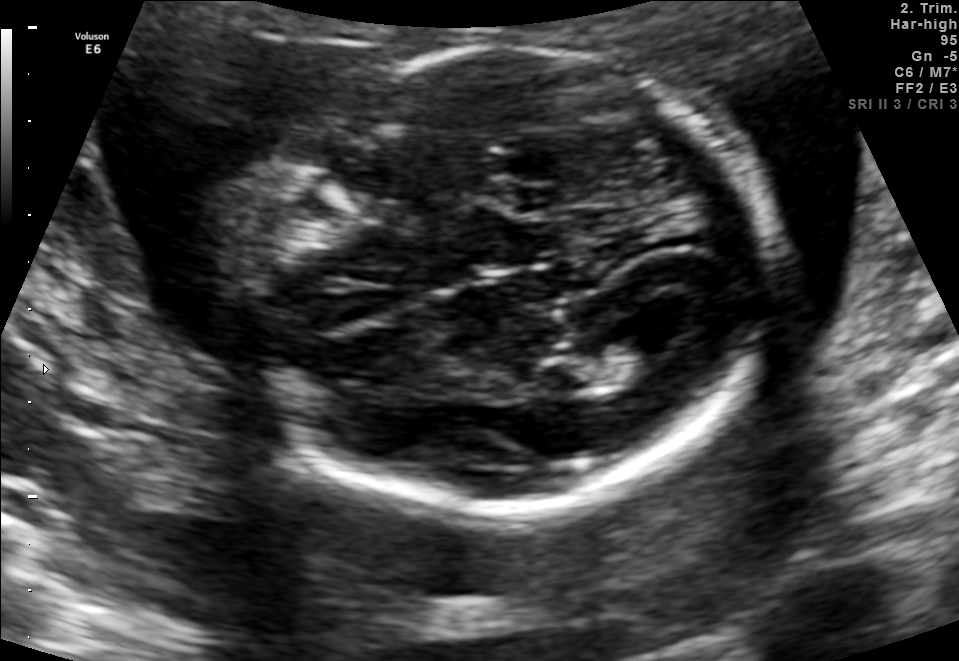
Fetal brain, trans-ventricular plane. Where is the fetal head?

Head bounding box: [216,42,787,519]